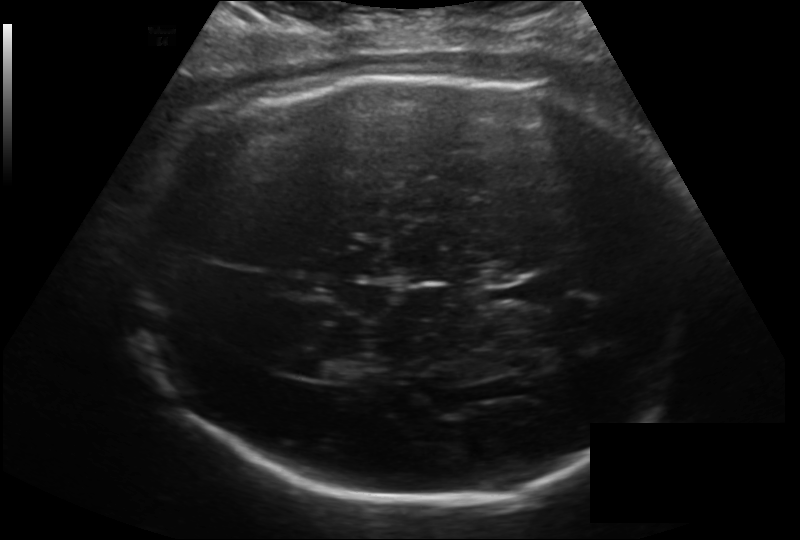
What is the fetal head circumference? Image width is 154.4 mm.

315.0 mm